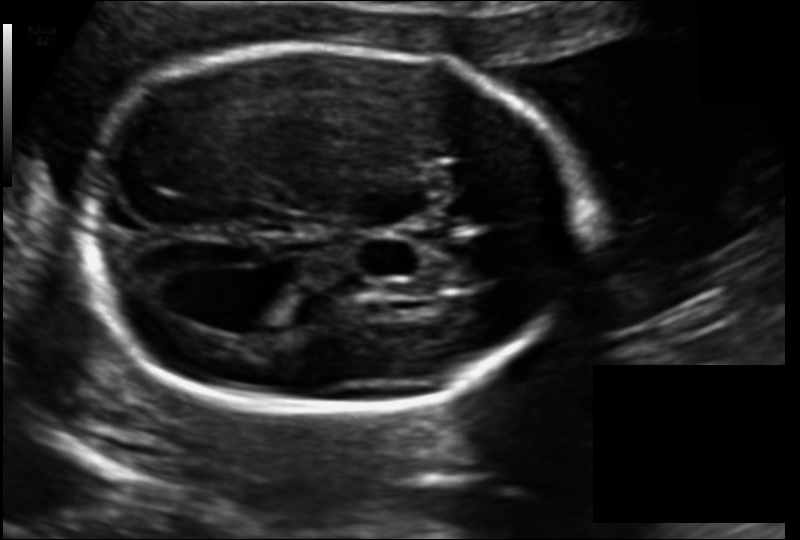
Fetal head ultrasound. Image width: 102.4 mm. Locate the fetal head.

Head: [78,47,580,409]